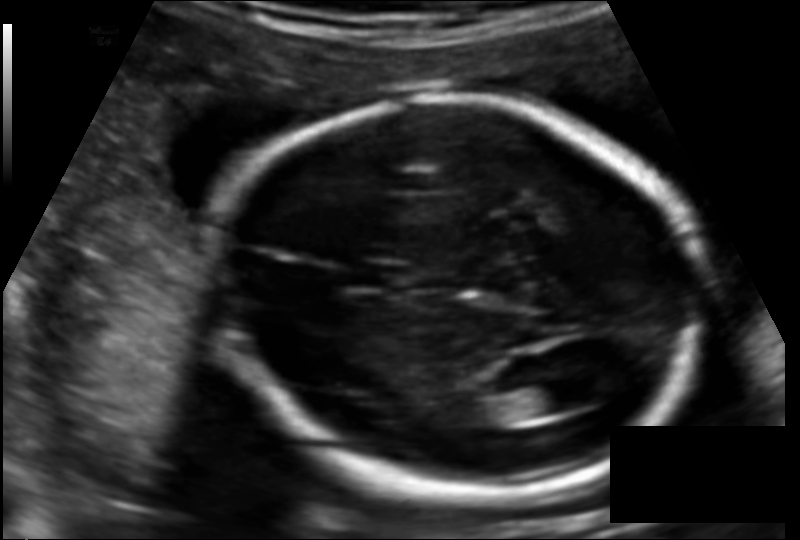
Fetal head ultrasound. Image width: 99.4 mm. Locate the lateral ventricle.

Lateral ventricle: [501,375,579,424]